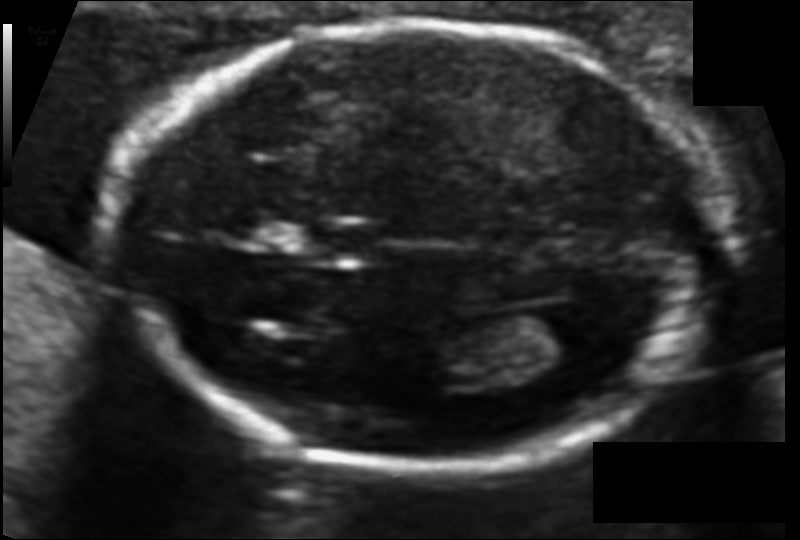
Fetal head ultrasound. Image width: 75.0 mm. Locate the cavum septum pellucidum.

CSP: [312,224,385,259]